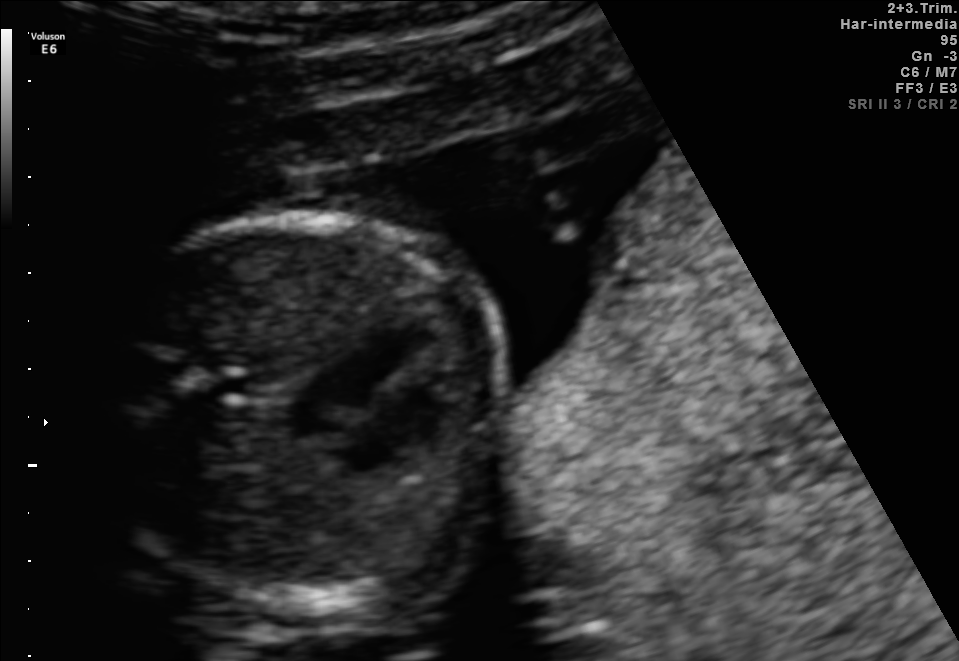
This is a 2D ultrasound frame. Does it show fetal abdomen, fetal brain, fetal femur, fetal thorax, maternal cervix, or other? If it's fetal brain and one of the three standard brain planes (trans-thalamic, trans-cerebellum, trans-ventricular), name which.

Fetal thorax